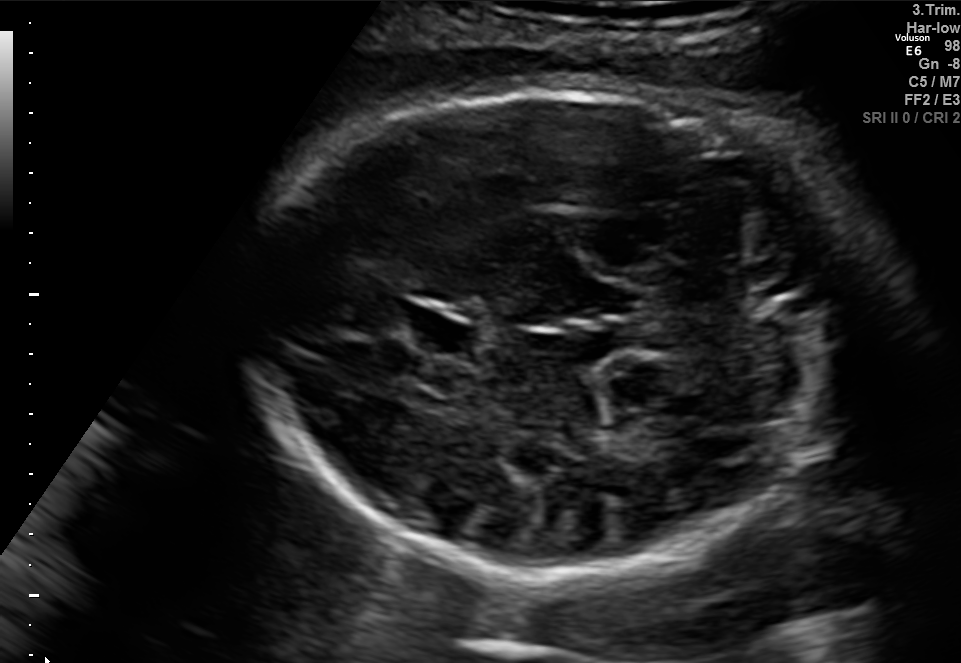
In this fetal brain, trans-cerebellum plane, give the bounding box of the fetal head.

[254,88,836,575]